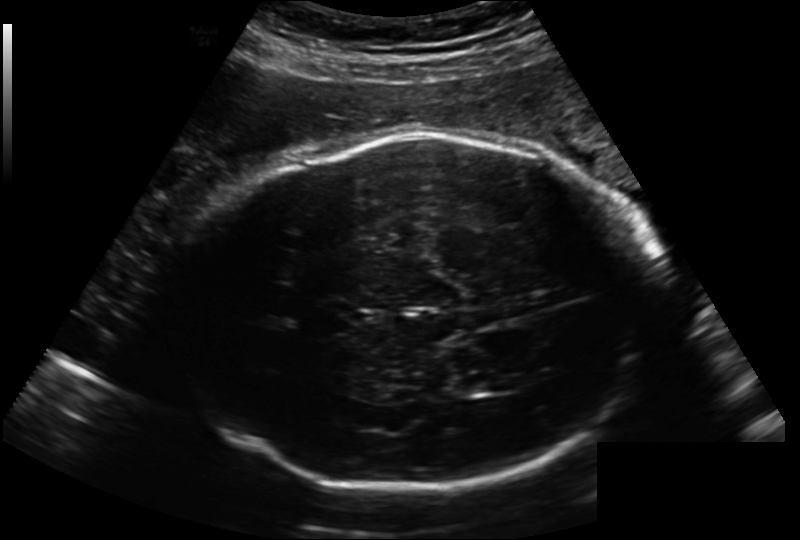
In this fetal head ultrasound, give bounding boxes for the head outline, cavum septum pellucidum (CSP), and lateral ventricle (LV), where visible. Image width: 177.3 mm.

Head: [170,132,643,493]
Lateral ventricle: [453,371,499,396]